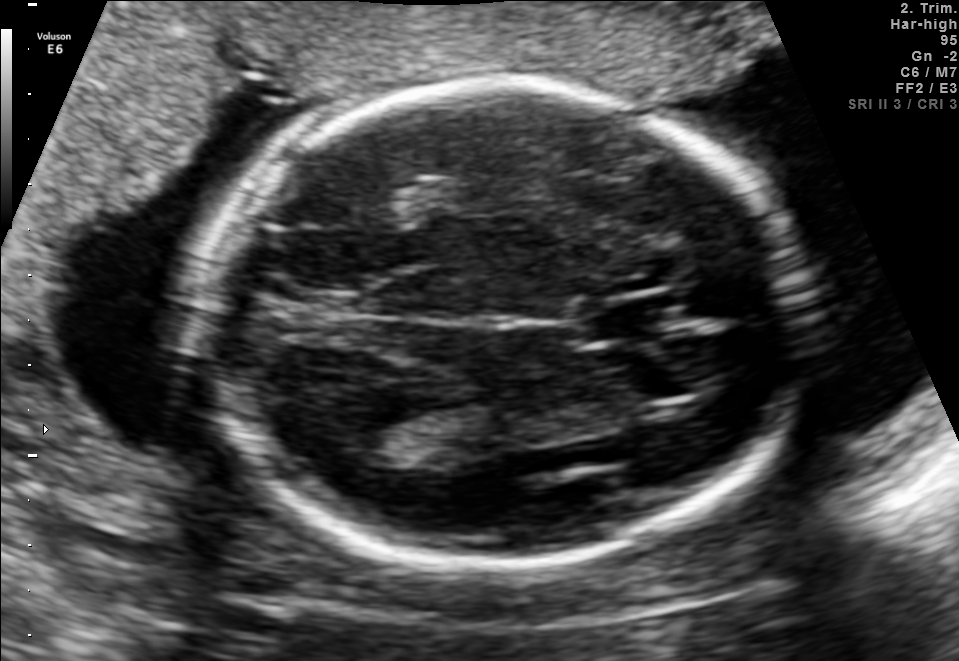
Fetal brain, trans-thalamic plane. Locate the lateral ventricle.

Lateral ventricle: [319,410,442,473]